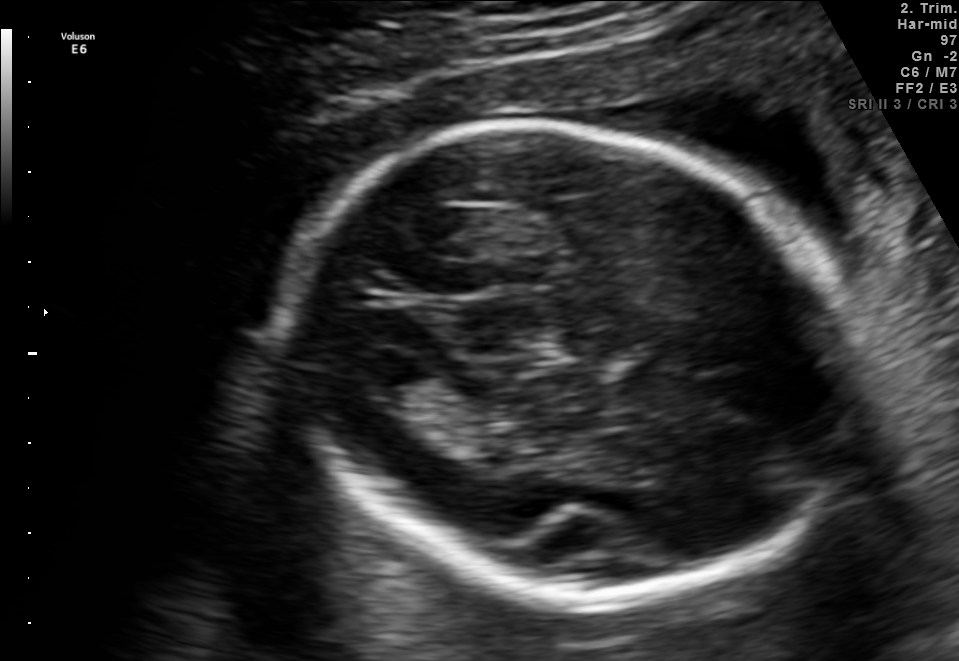
Fetal brain, trans-thalamic plane. Where is the fetal head?

Head bounding box: [288,123,861,604]